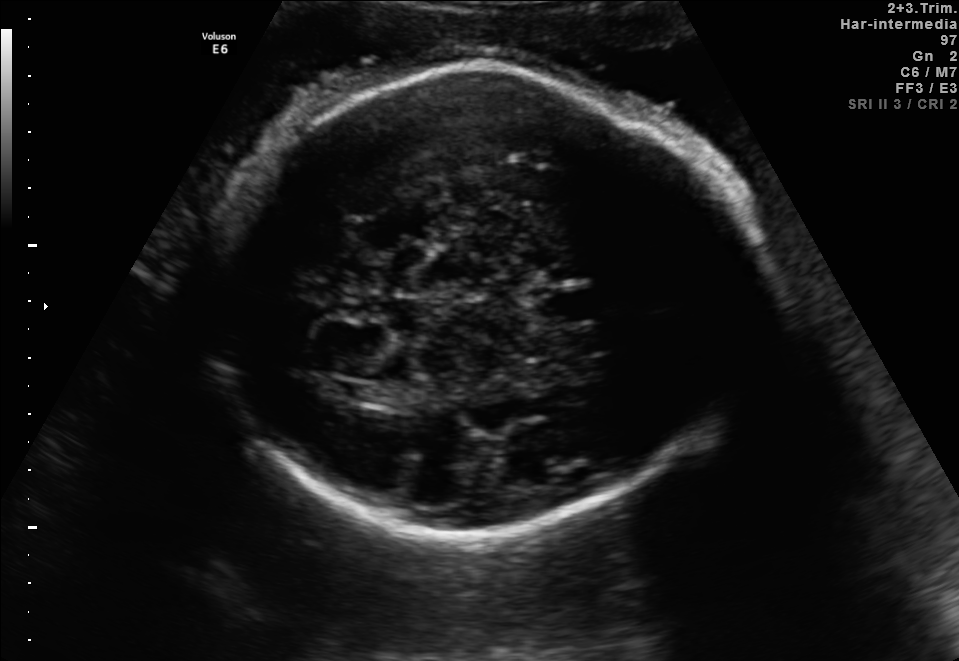
Fetal brain, trans-thalamic plane. Give [x1,y1,x2,y2] bounding boxes for each visible structure among: fetal head, CSP, LV.

Head: [207,65,764,534]
CSP: [532,284,604,326]
Lateral ventricle: [331,378,403,409]